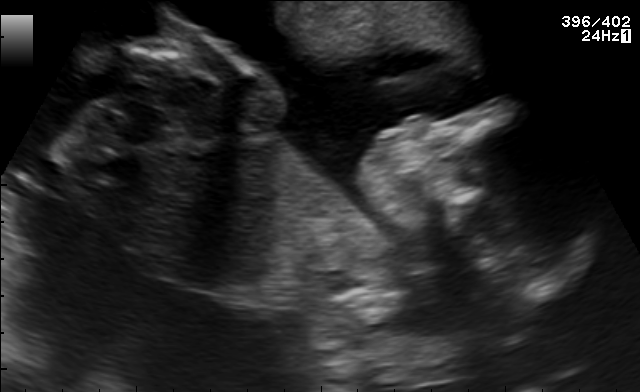
Classify this ultrasound image as one of these — fetal abdomen, fetal brain, fetal femur, fetal thorax, maternal cervix, or other. If it's fetal brain and one of the three standard brain planes (trans-thalamic, trans-cerebellum, trans-ventricular), name which.

Other